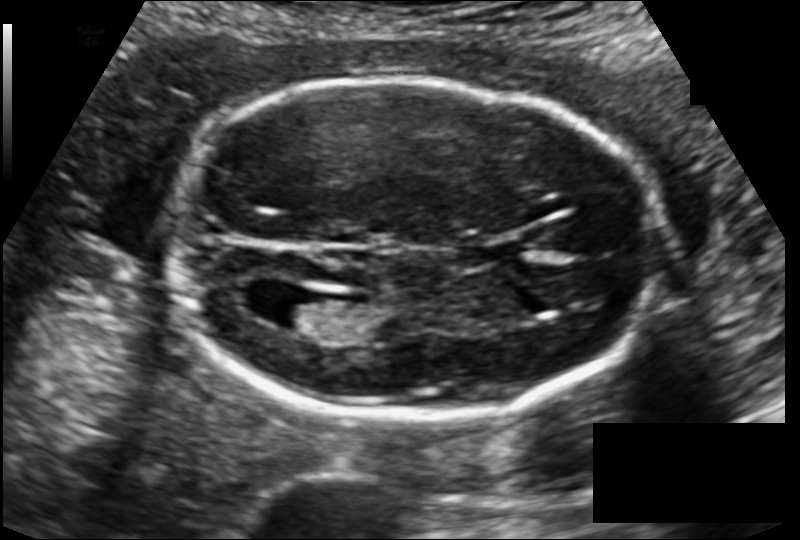
Estimate the fetal head circumference from this 2D ultrasound. Image width: 103.4 mm.

Head circumference: 174.7 mm.